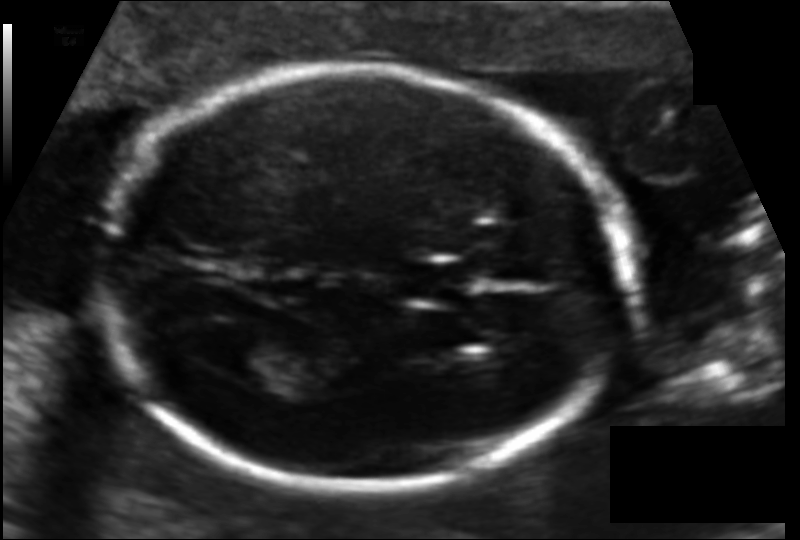
In this fetal head ultrasound, give bounding boxes for the head outline, cavum septum pellucidum (CSP), and lateral ventricle (LV), where visible. Image width: 91.0 mm.

Head: [102,69,630,489]
CSP: [402,257,475,305]
Lateral ventricle: [202,324,286,387]